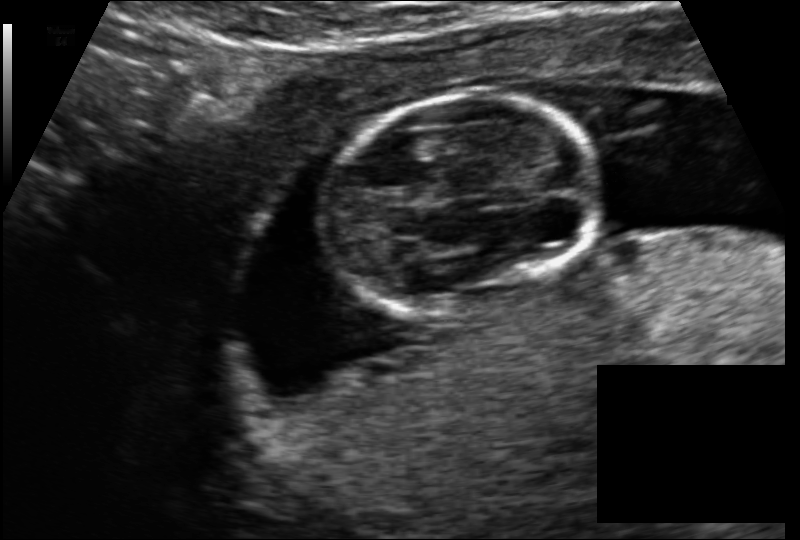
Measure the fetal head circumference shown in this ultrasound image. Image width: 91.1 mm.

Head circumference: 94.3 mm.